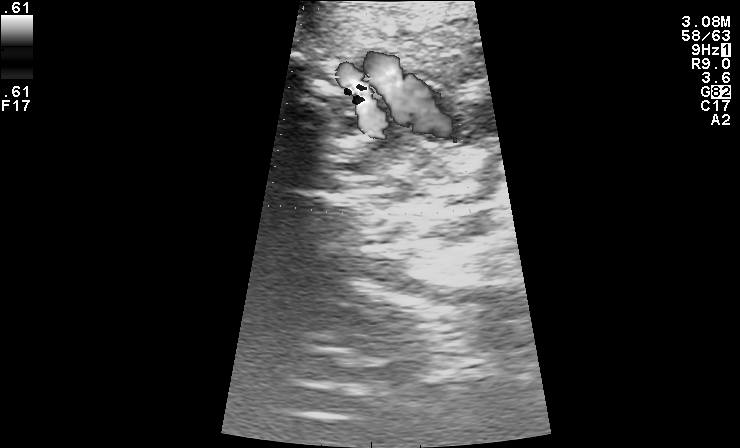
Classify this ultrasound image as one of these — fetal abdomen, fetal brain, fetal femur, fetal thorax, maternal cervix, or other. If it's fetal brain and one of the three standard brain planes (trans-thalamic, trans-cerebellum, trans-ventricular), name which.

Other